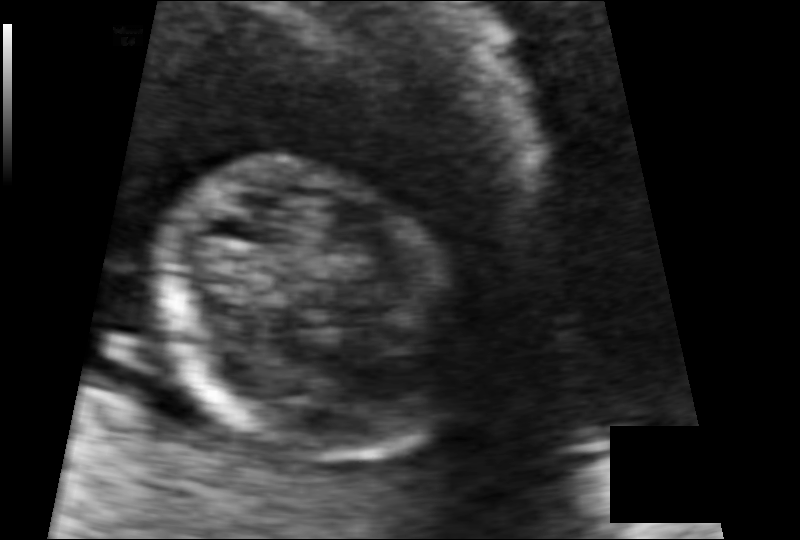
Fetal head ultrasound. Image width: 68.4 mm. Locate the fetal head and, if visible, the cavum septum pellucidum (CSP) and lateral ventricle (LV). Give bounding boxes as [x1,y1,x2,y2].

Head: [150,161,471,462]